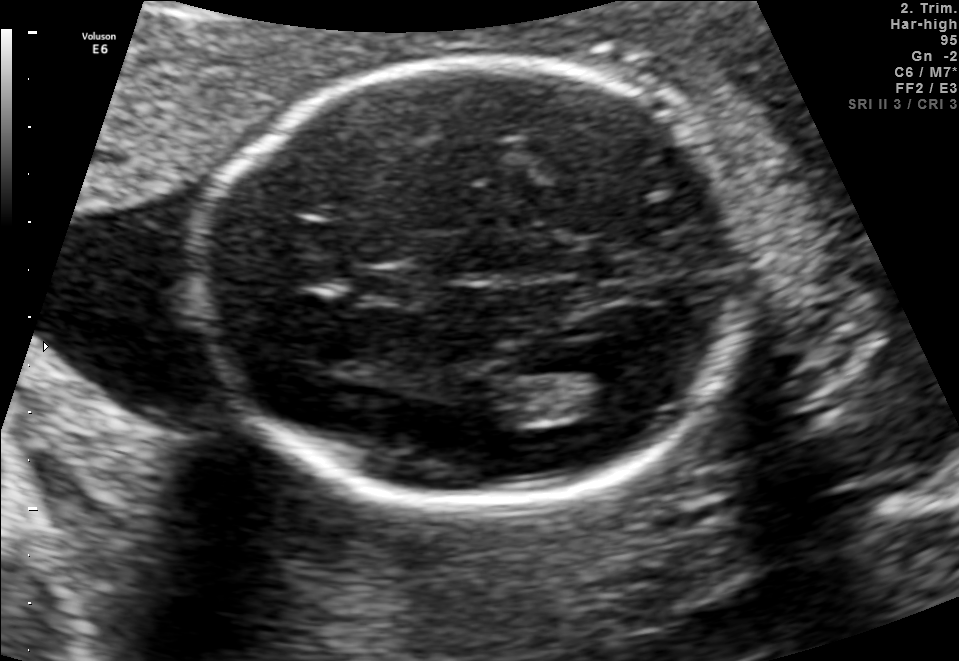
In this fetal brain, trans-thalamic plane, give the bounding box of the cavum septum pellucidum.

[351,268,420,303]